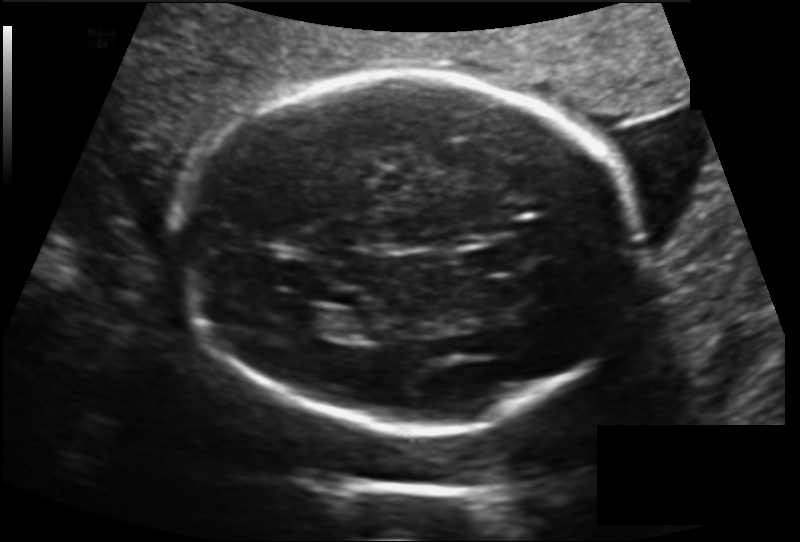
Fetal head ultrasound. Image width: 127.7 mm. Where is the lateral ventricle?

Lateral ventricle bounding box: [285,305,343,337]